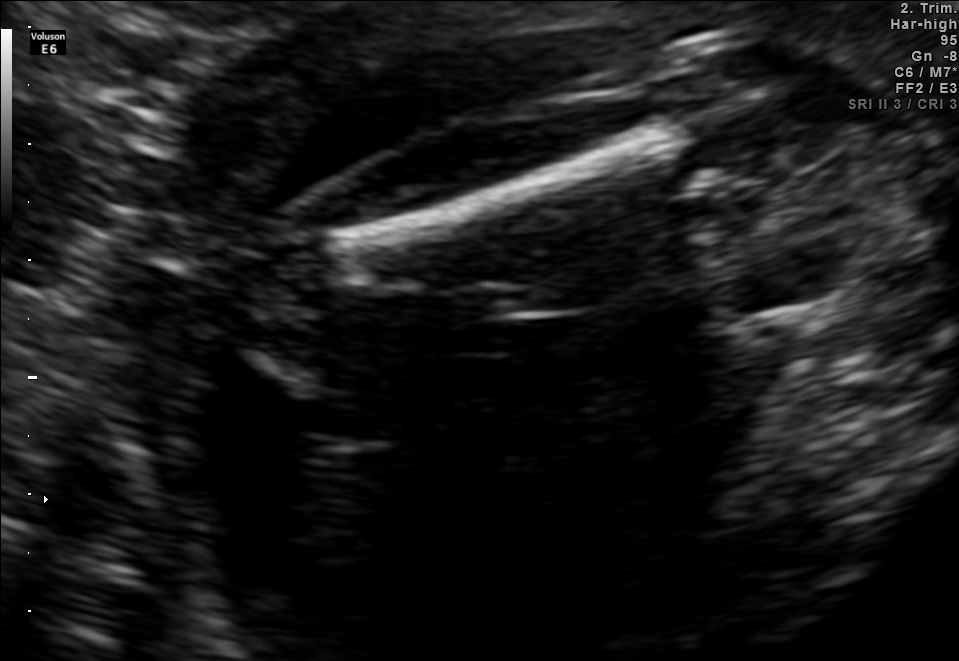
Identify the standard plane in this ultrasound image: fetal abdomen, fetal brain, fetal femur, fetal thorax, maternal cervix, or other. If it's fetal brain and one of the three standard brain planes (trans-thalamic, trans-cerebellum, trans-ventricular), name which.

Fetal femur